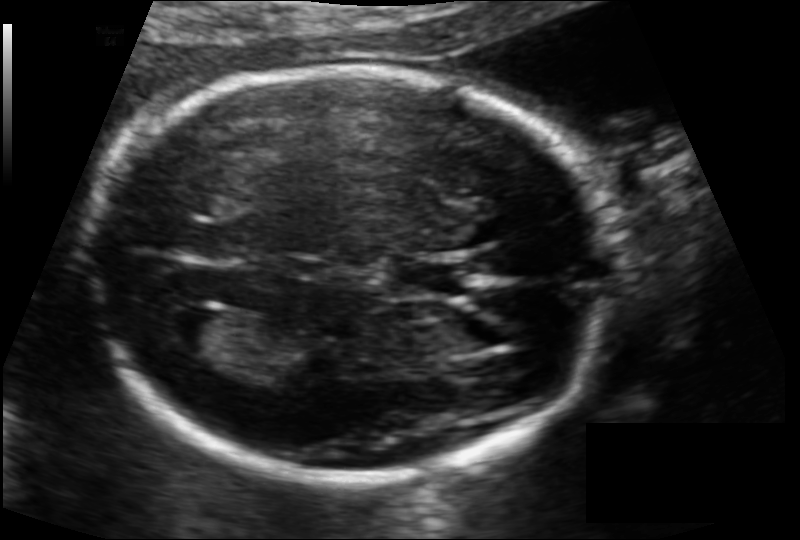
Fetal head ultrasound. Image width: 91.1 mm. Locate the lateral ventricle.

Lateral ventricle: [157,302,228,358]